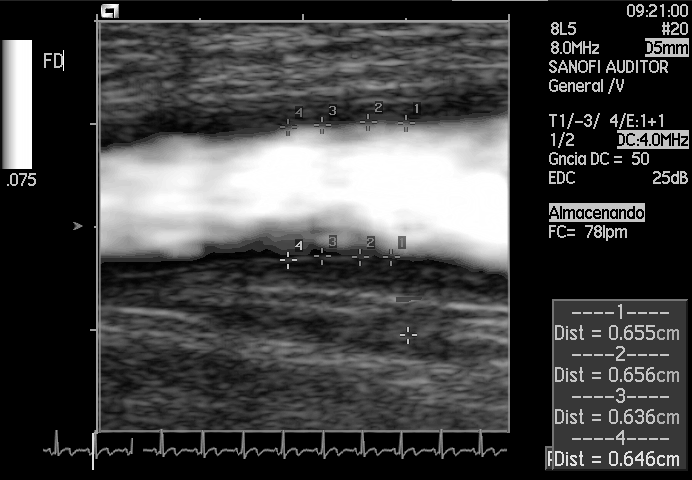
Which standard ultrasound plane is shown: fetal abdomen, fetal brain, fetal femur, fetal thorax, maternal cervix, or other? If it's fetal brain and one of the three standard brain planes (trans-thalamic, trans-cerebellum, trans-ventricular), name which.

Other